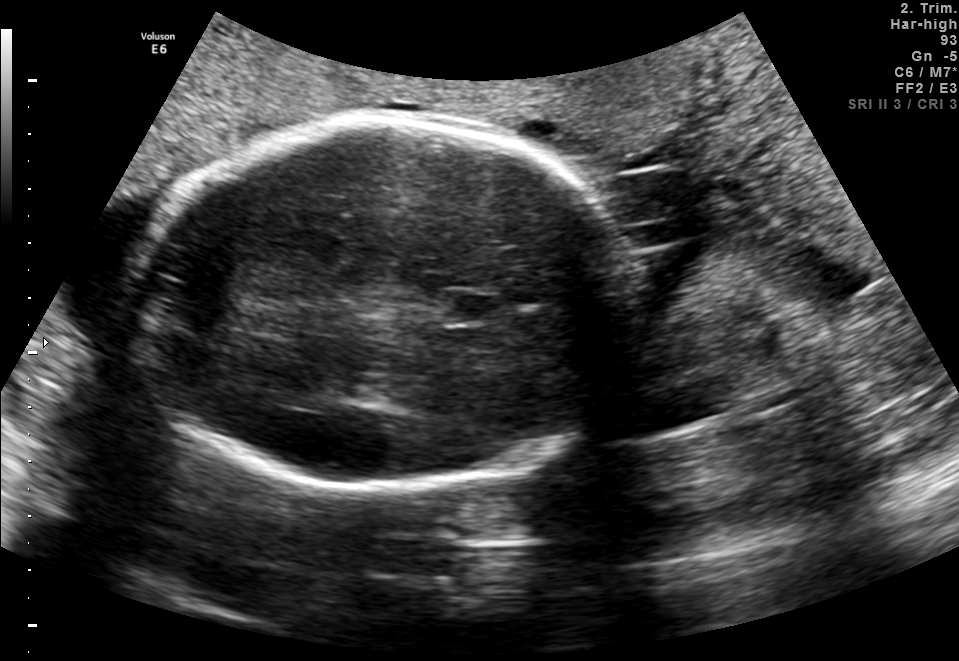
In this fetal brain, trans-thalamic plane, give the bounding box of the cavum septum pellucidum.

[444,295,498,322]